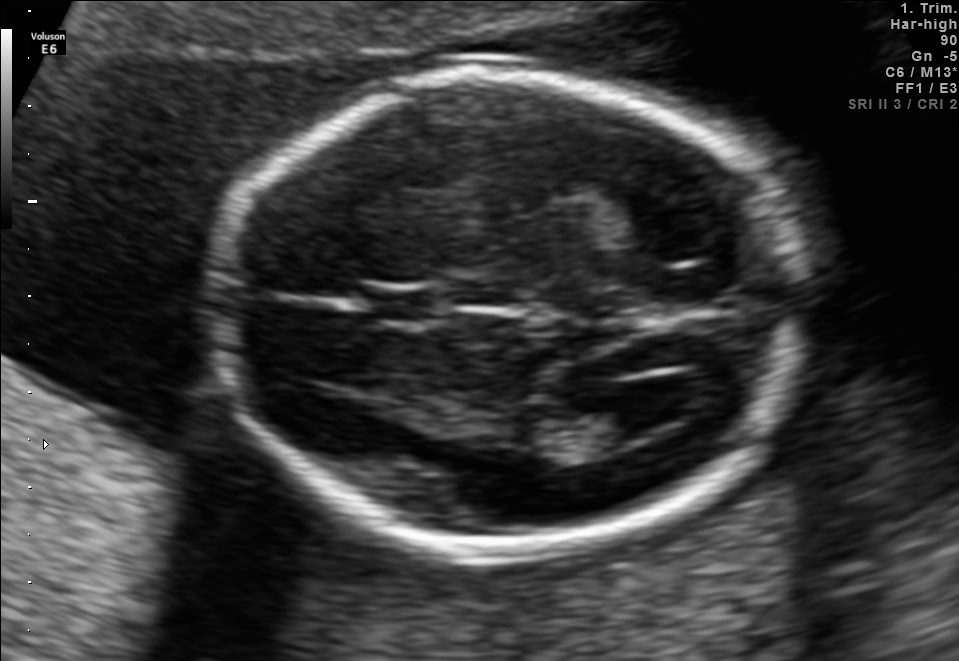
Classify this ultrasound image as one of these — fetal abdomen, fetal brain, fetal femur, fetal thorax, maternal cervix, or other. If it's fetal brain and one of the three standard brain planes (trans-thalamic, trans-cerebellum, trans-ventricular), name which.

Fetal brain (trans-ventricular plane)